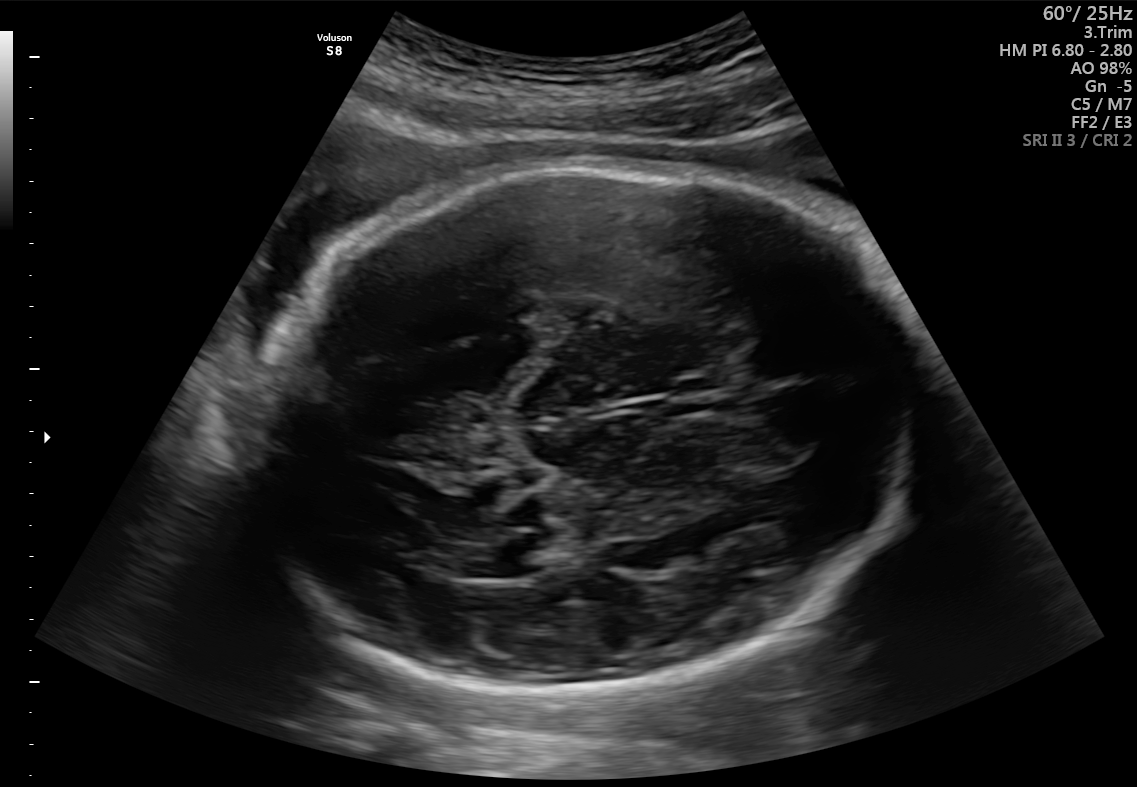
In this fetal brain, trans-ventricular plane, give the bounding box of the fetal head.

[241,155,922,701]